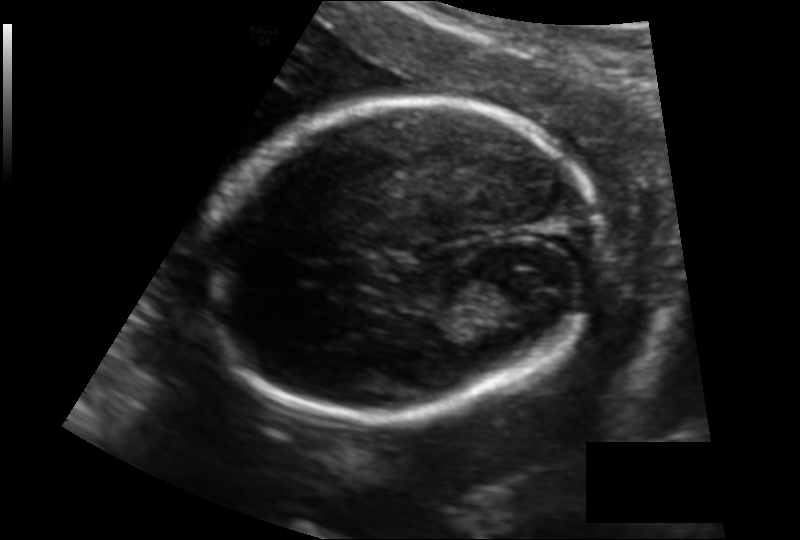
What is the fetal head circumference? Image width is 112.2 mm.

163.2 mm